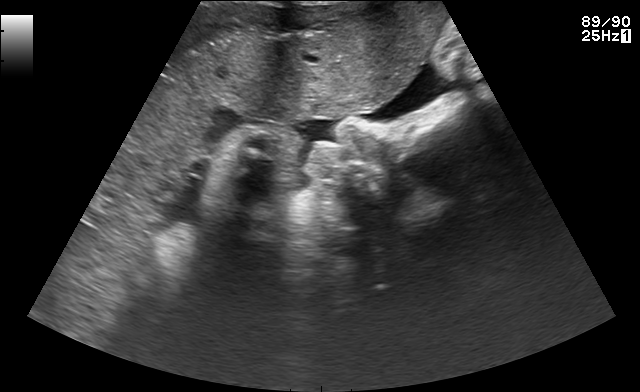
This is a 2D ultrasound frame. Does it show fetal abdomen, fetal brain, fetal femur, fetal thorax, maternal cervix, or other? If it's fetal brain and one of the three standard brain planes (trans-thalamic, trans-cerebellum, trans-ventricular), name which.

Other